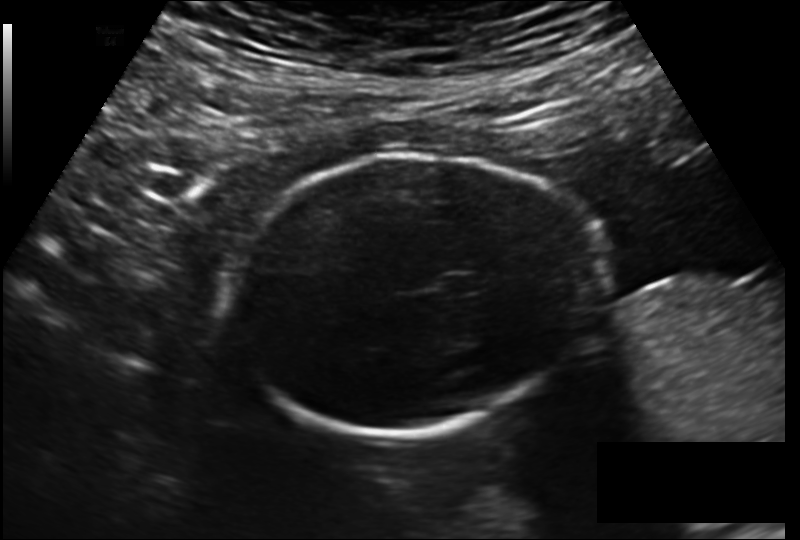
Estimate the fetal head circumference from this 2D ultrasound. Image width: 142.1 mm.

Head circumference: 189.2 mm.